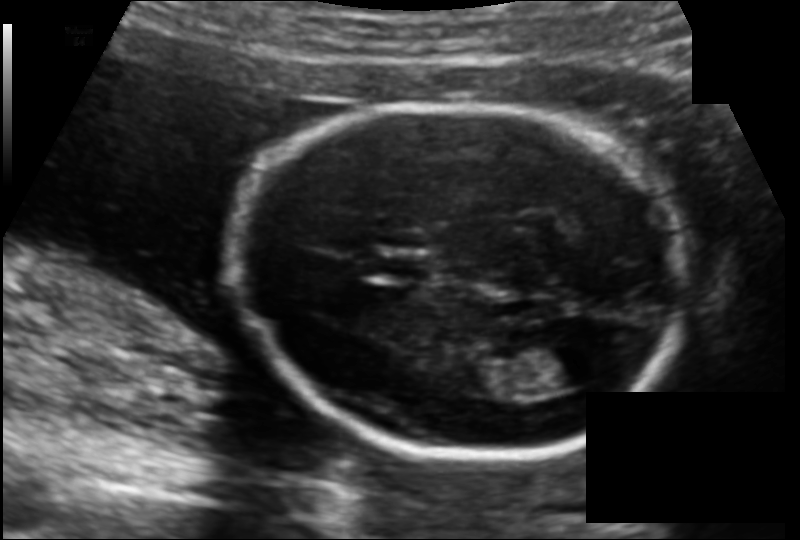
Fetal head ultrasound. Image width: 100.4 mm. Where is the cavum septum pellucidum?

CSP bounding box: [378,253,433,280]